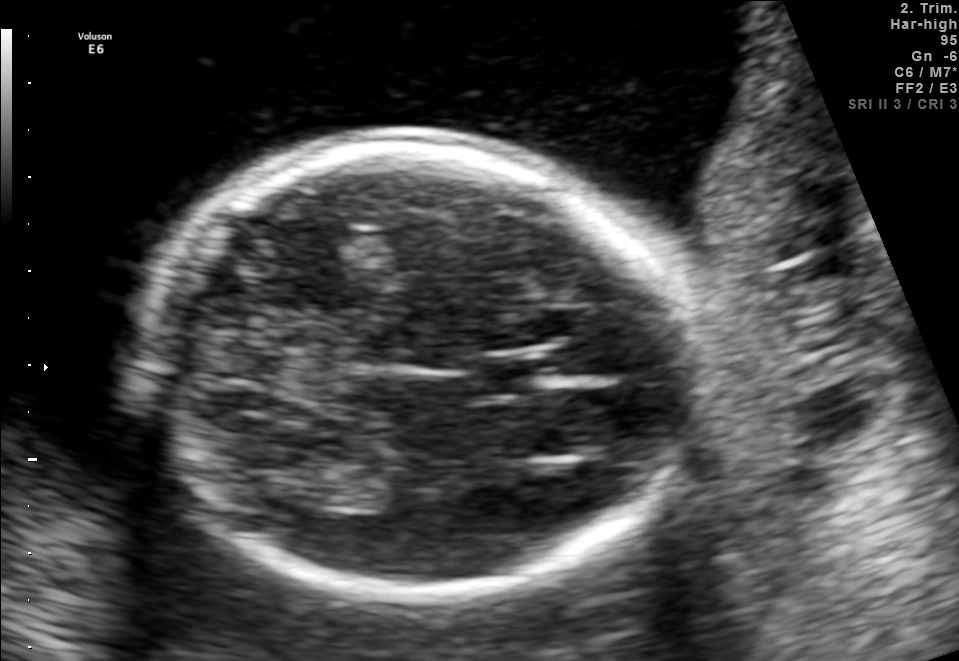
This is a 2D ultrasound frame. Does it show fetal abdomen, fetal brain, fetal femur, fetal thorax, maternal cervix, or other? If it's fetal brain and one of the three standard brain planes (trans-thalamic, trans-cerebellum, trans-ventricular), name which.

Fetal brain (trans-thalamic plane)